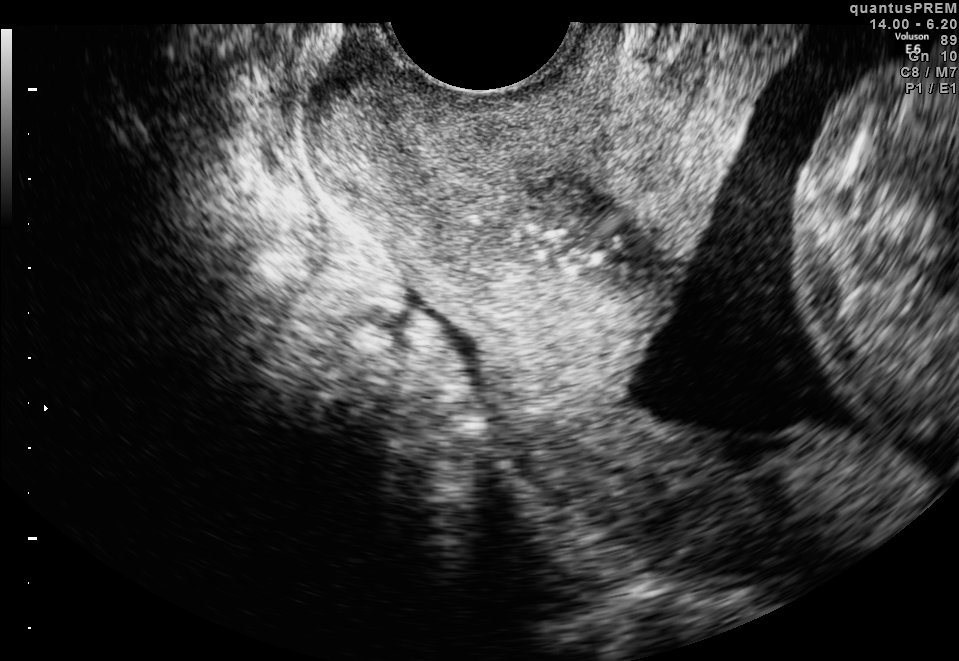
Which standard ultrasound plane is shown: fetal abdomen, fetal brain, fetal femur, fetal thorax, maternal cervix, or other? If it's fetal brain and one of the three standard brain planes (trans-thalamic, trans-cerebellum, trans-ventricular), name which.

Maternal cervix